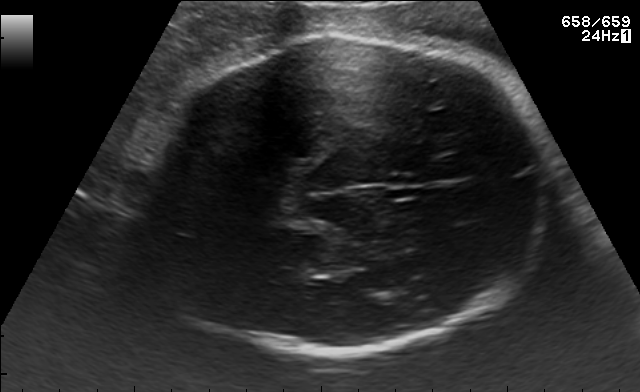
Fetal brain, trans-thalamic plane. Locate the fetal head.

Head: [120,37,552,351]